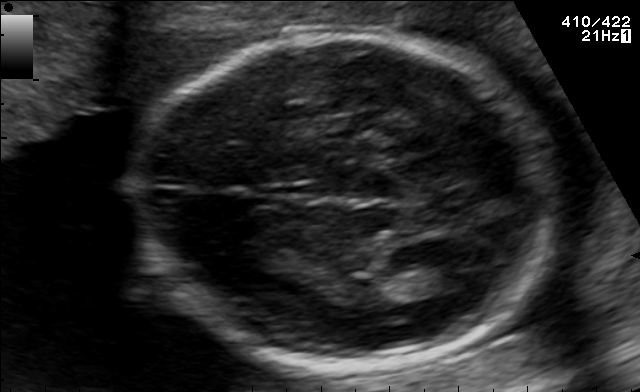
Classify this ultrasound image as one of these — fetal abdomen, fetal brain, fetal femur, fetal thorax, maternal cervix, or other. If it's fetal brain and one of the three standard brain planes (trans-thalamic, trans-cerebellum, trans-ventricular), name which.

Fetal brain (trans-thalamic plane)